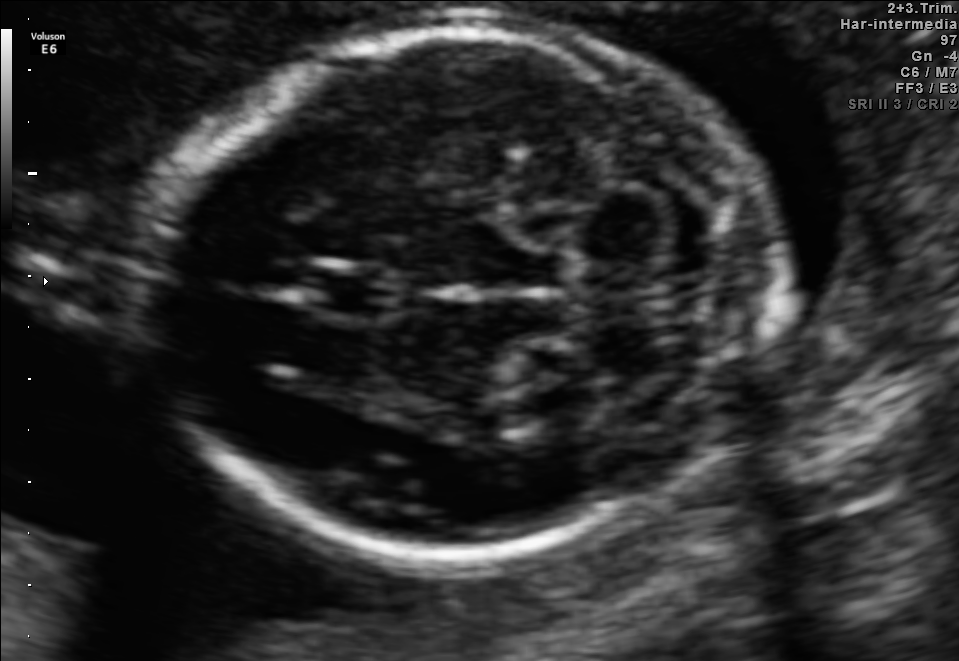
Fetal brain, trans-cerebellum plane. Give [x1,y1,x2,y2] bounding boxes for each visible structure among: fetal head, CSP, LV.

Head: [145,28,782,551]
CSP: [300,261,398,326]